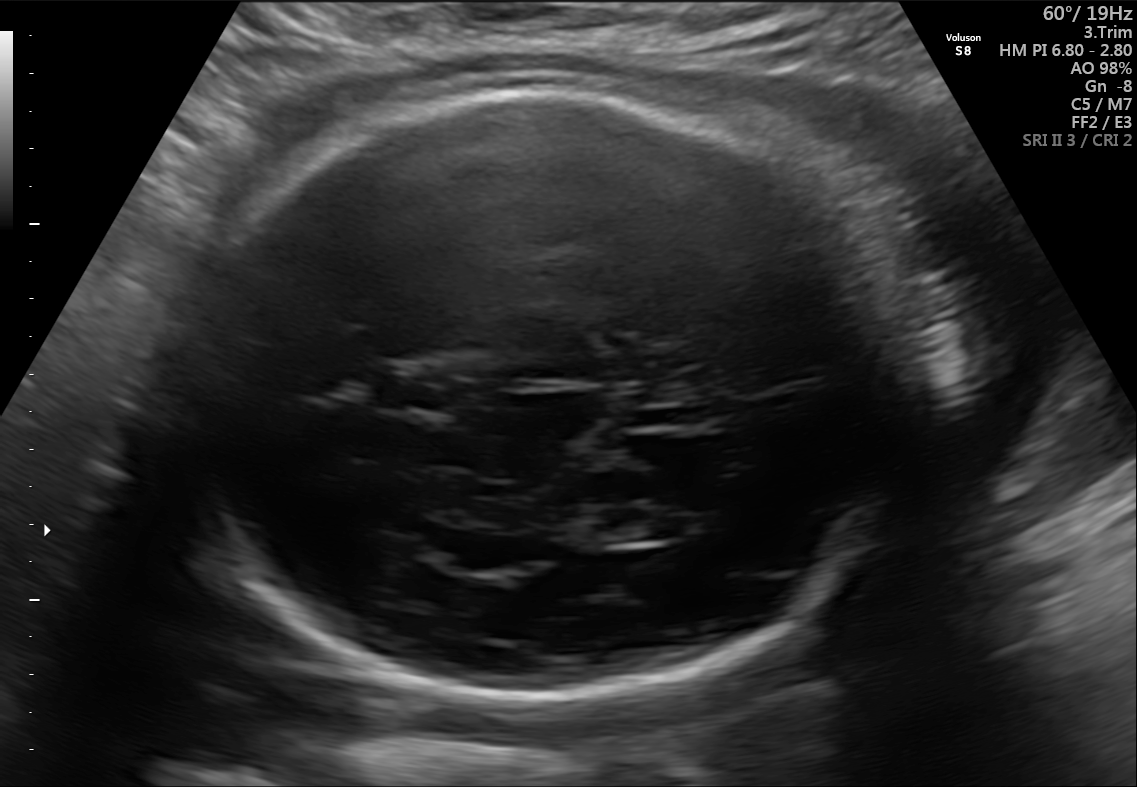
Fetal brain, trans-thalamic plane. Where is the cavum septum pellucidum?

CSP bounding box: [377,370,450,410]